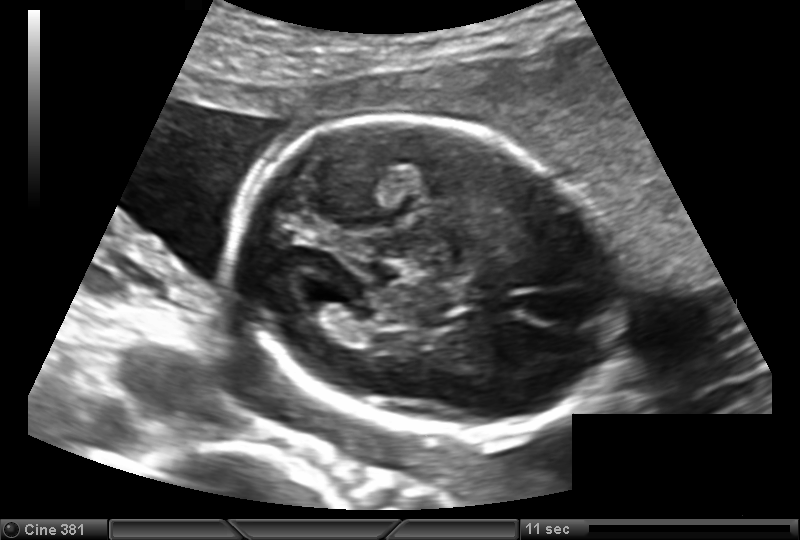
Fetal head ultrasound. Image width: 111.0 mm. Where is the fetal head?

Head bounding box: [234,119,620,439]